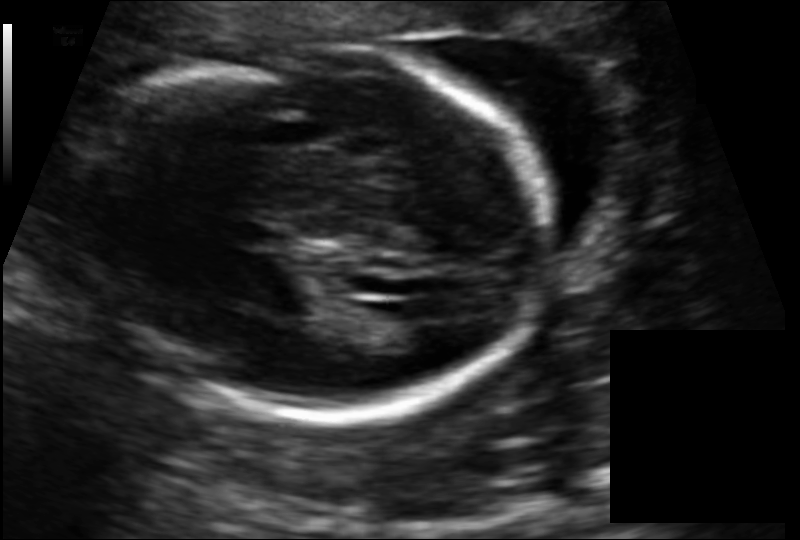
Fetal head ultrasound. Image width: 108.7 mm. Where is the fetal head?

Head bounding box: [96,47,551,418]